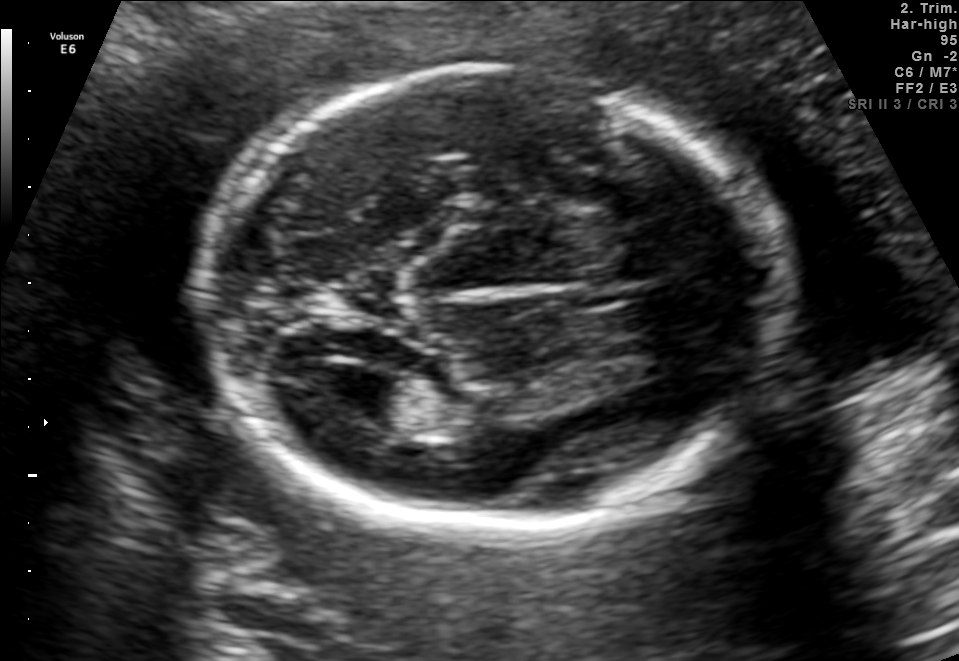
Fetal brain, trans-ventricular plane. Where is the fetal head?

Head bounding box: [186,61,807,532]